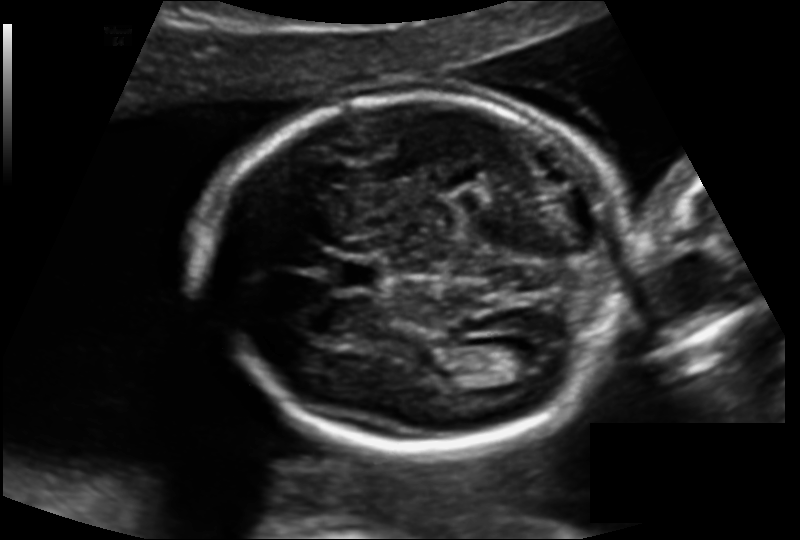
In this fetal head ultrasound, give bounding boxes for the head outline, cavum septum pellucidum (CSP), and lateral ventricle (LV), where visible. Image width: 110.2 mm.

Head: [203,95,626,450]
CSP: [334,259,379,291]
Lateral ventricle: [484,337,540,374]